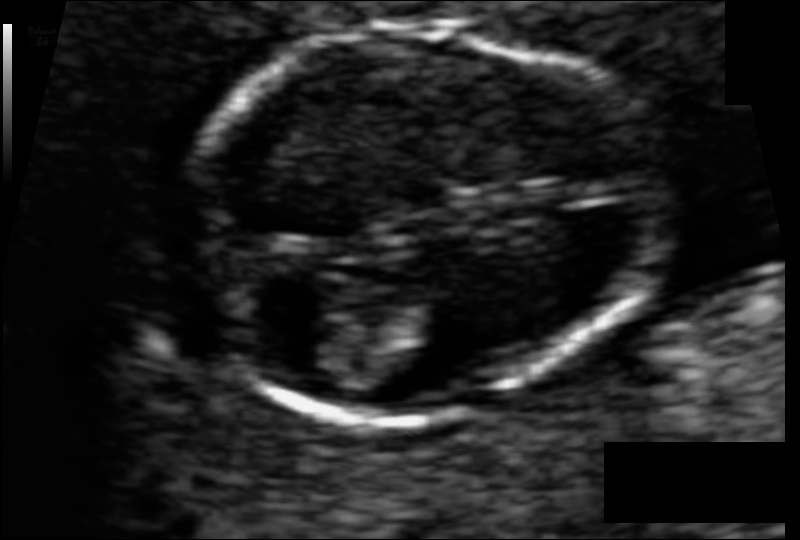
In this fetal head ultrasound, give bounding boxes for the head outline, cavum septum pellucidum (CSP), and lateral ventricle (LV), where visible. Image width: 43.8 mm.

Head: [185,18,652,419]